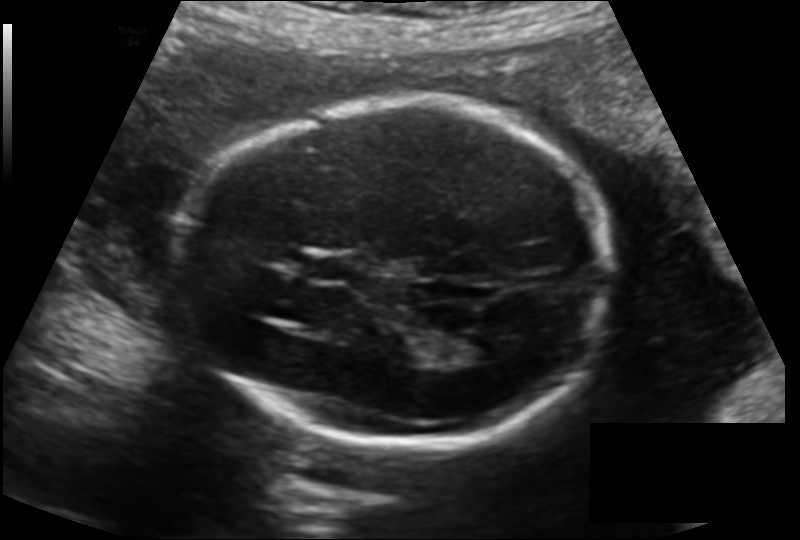
In this fetal head ultrasound, give the bounding box of the fetal head. Image width: 115.3 mm.

[177,101,610,444]